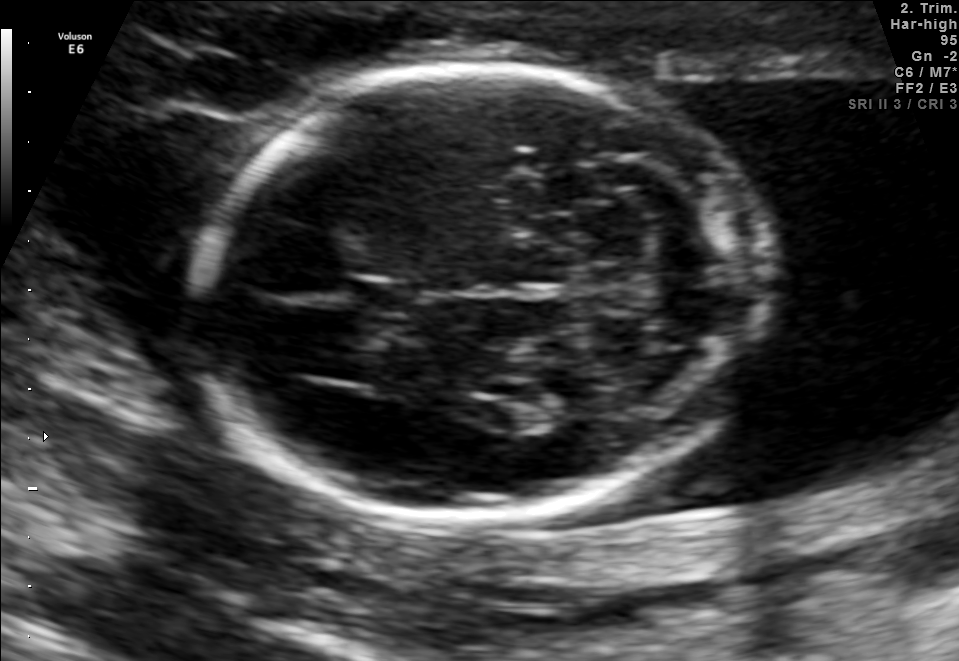
This is a 2D ultrasound frame. Does it show fetal abdomen, fetal brain, fetal femur, fetal thorax, maternal cervix, or other? If it's fetal brain and one of the three standard brain planes (trans-thalamic, trans-cerebellum, trans-ventricular), name which.

Fetal brain (trans-cerebellum plane)